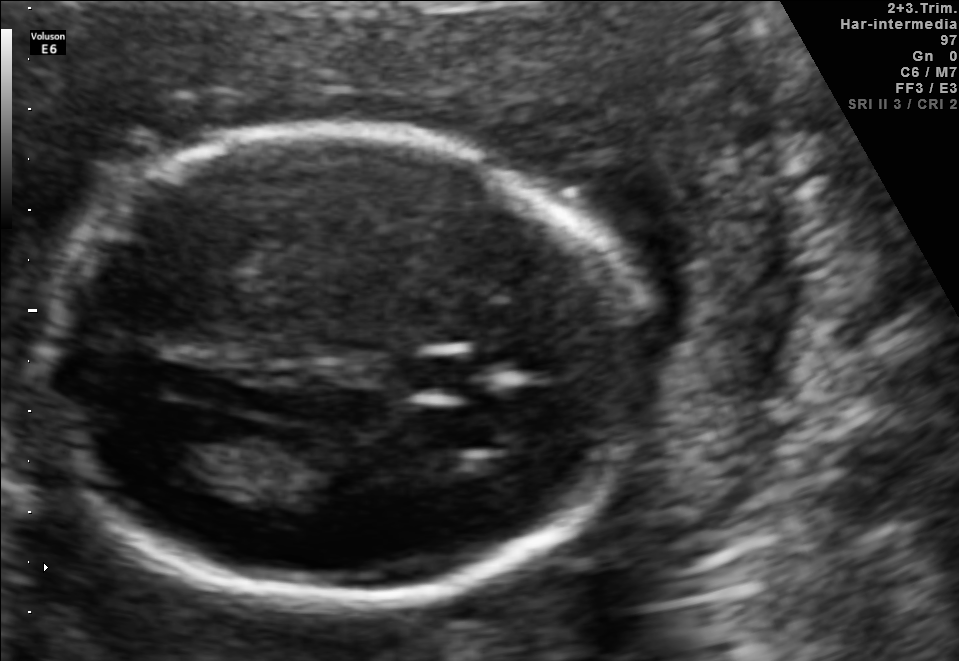
In this fetal brain, trans-ventricular plane, give bounding boxes for the head outline, cavum septum pellucidum (CSP), and lateral ventricle (LV), where visible.

Head: [33,118,662,617]
CSP: [412,356,472,391]